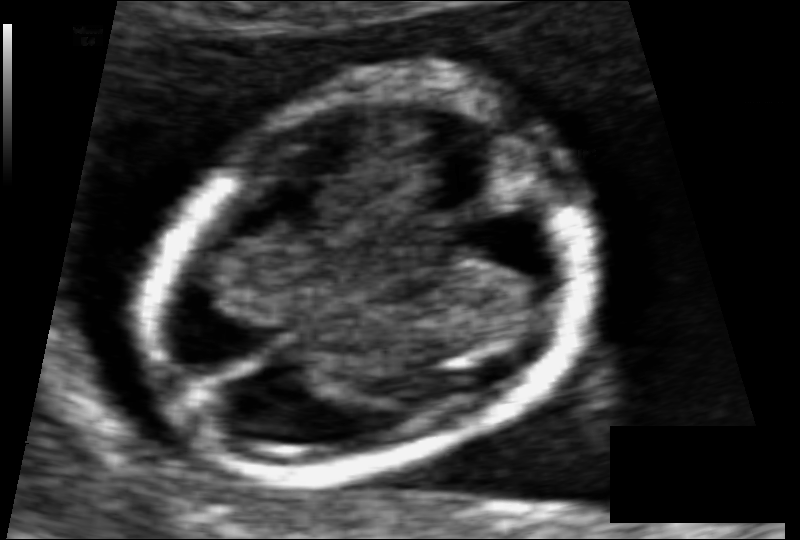
Estimate the fetal head circumference from this 2D ultrasound. Image width: 49.2 mm.

Head circumference: 83.6 mm.